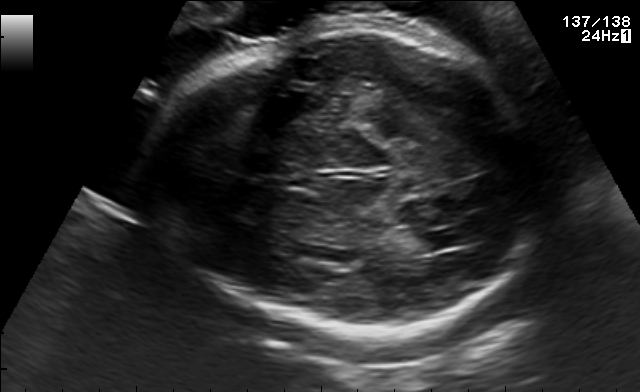
Fetal brain, trans-thalamic plane. Where is the fetal head?

Head bounding box: [151,24,539,342]